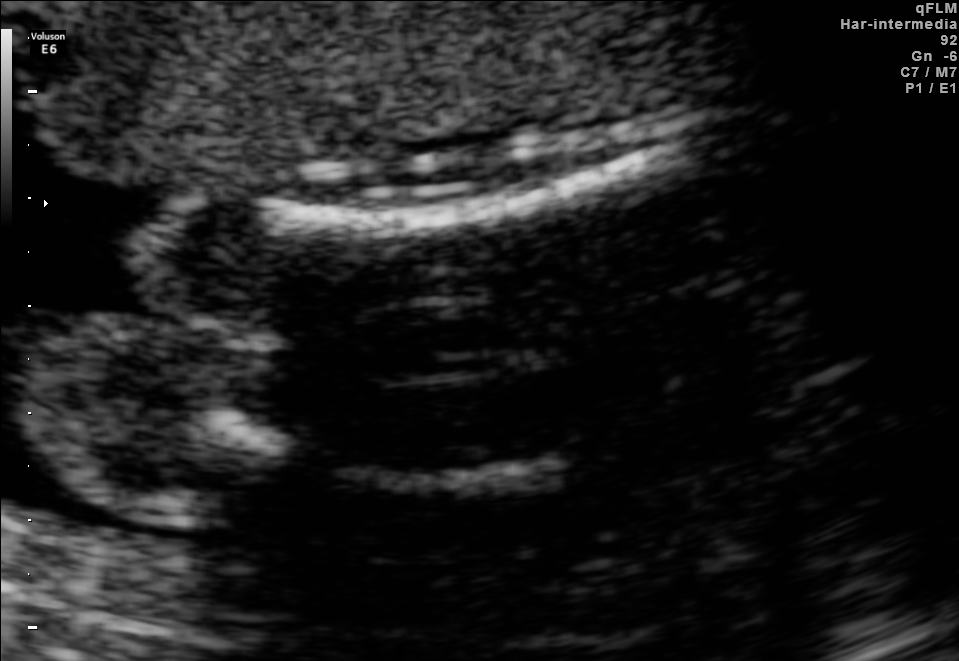
Classify this ultrasound image as one of these — fetal abdomen, fetal brain, fetal femur, fetal thorax, maternal cervix, or other. If it's fetal brain and one of the three standard brain planes (trans-thalamic, trans-cerebellum, trans-ventricular), name which.

Fetal femur